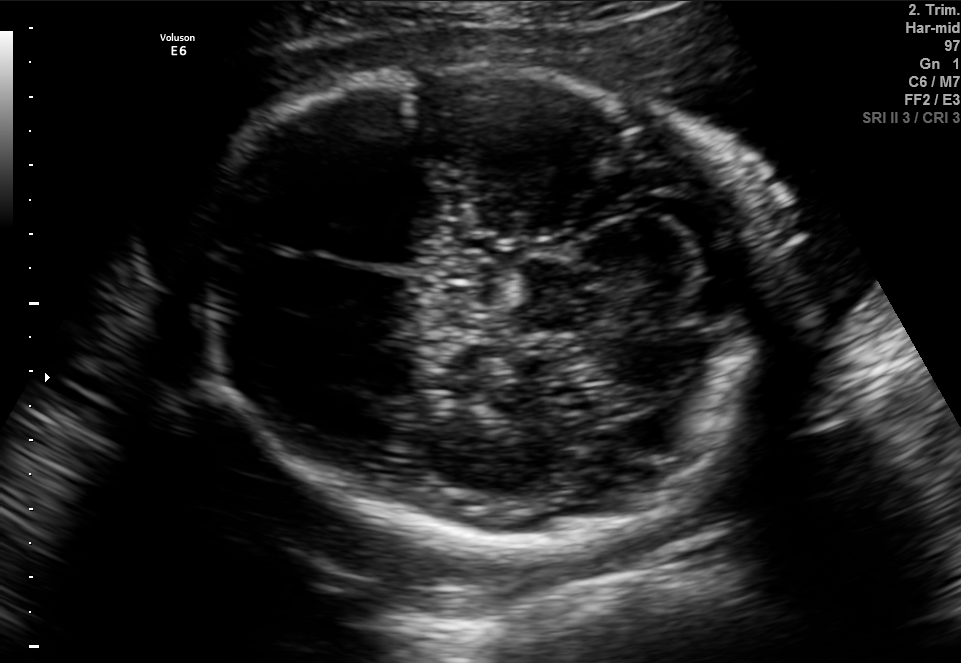
Fetal brain, trans-cerebellum plane. Locate the fetal head and, if visible, the cavum septum pellucidum (CSP) and lateral ventricle (LV). Give bounding boxes as [x1,y1,x2,y2].

Head: [191,66,782,547]